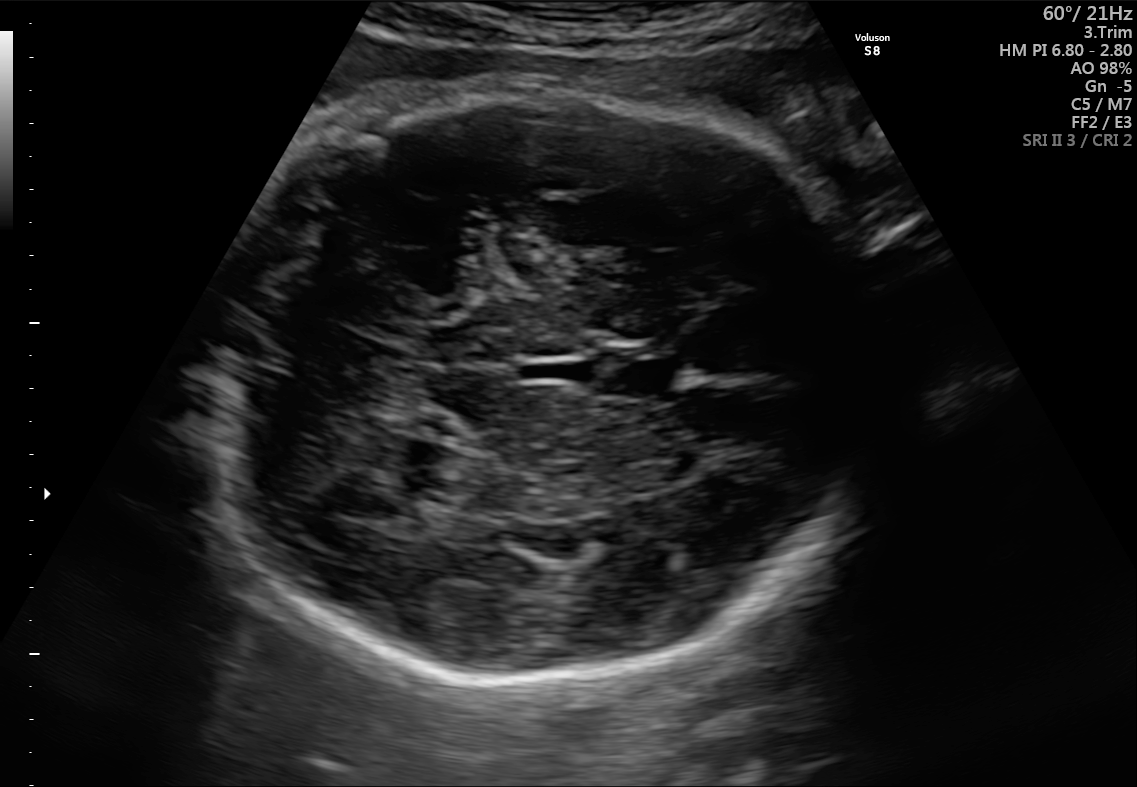
Fetal brain, trans-cerebellum plane. Locate the fetal head and, if visible, the cavum septum pellucidum (CSP) and lateral ventricle (LV). Give bounding boxes as [x1,y1,x2,y2].

Head: [207,89,877,681]
CSP: [601,340,684,401]